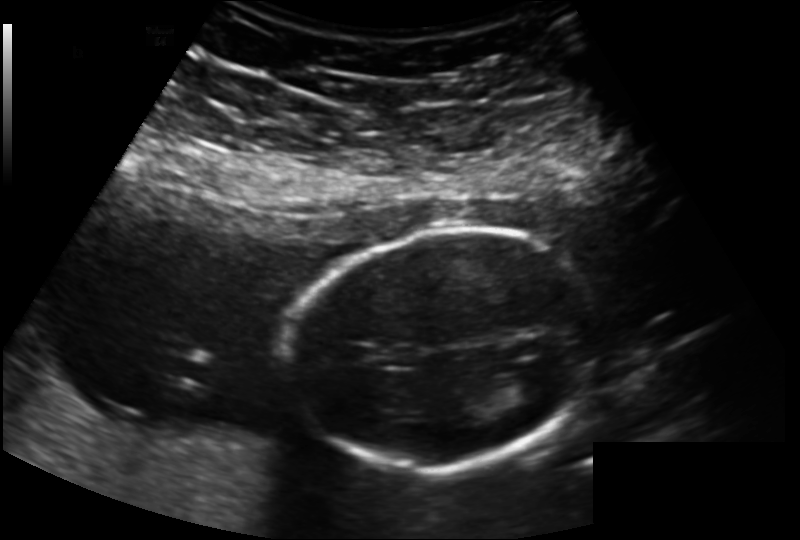
Measure the fetal head circumference shown in this ultrasound image. Image width: 130.7 mm.

Head circumference: 145.7 mm.